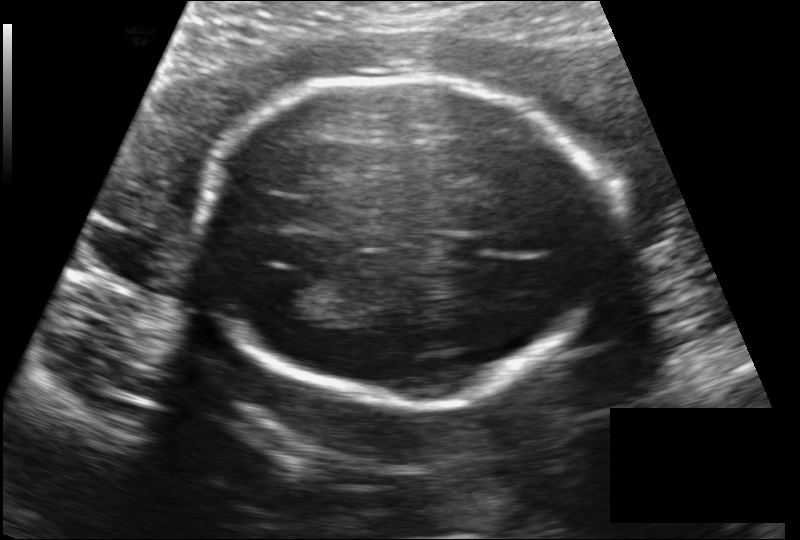
Estimate the fetal head circumference from this 2D ultrasound. Image width: 119.2 mm.

Head circumference: 180.3 mm.